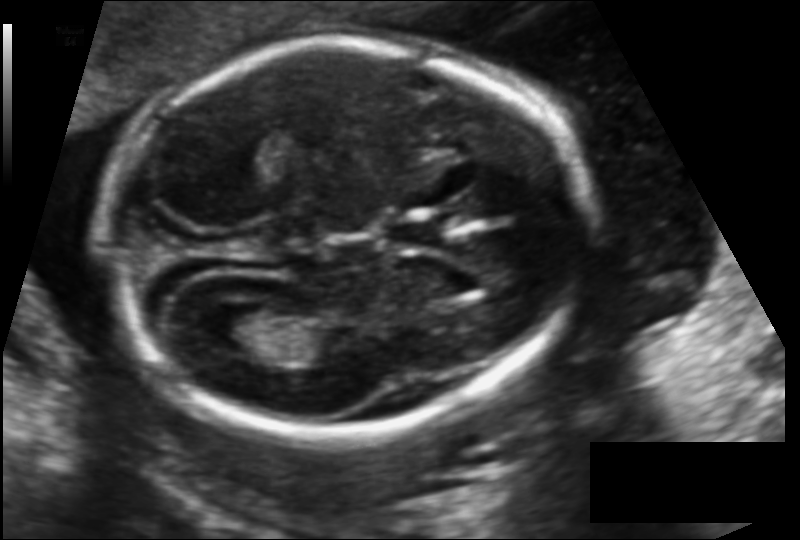
Fetal head ultrasound. Image width: 98.7 mm. Where is the fetal head?

Head bounding box: [100,42,593,428]